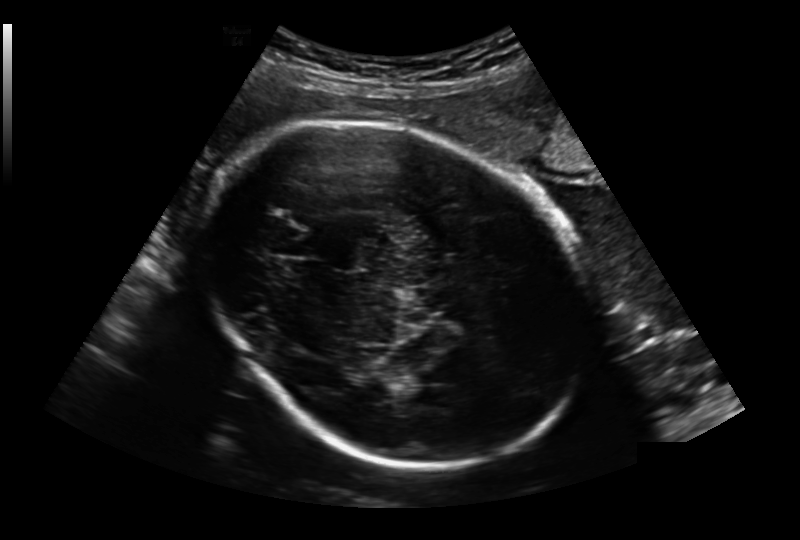
From this fetal ultrasound, estimate the head circumference (image width 188.7 mm).

Head circumference: 272.9 mm.